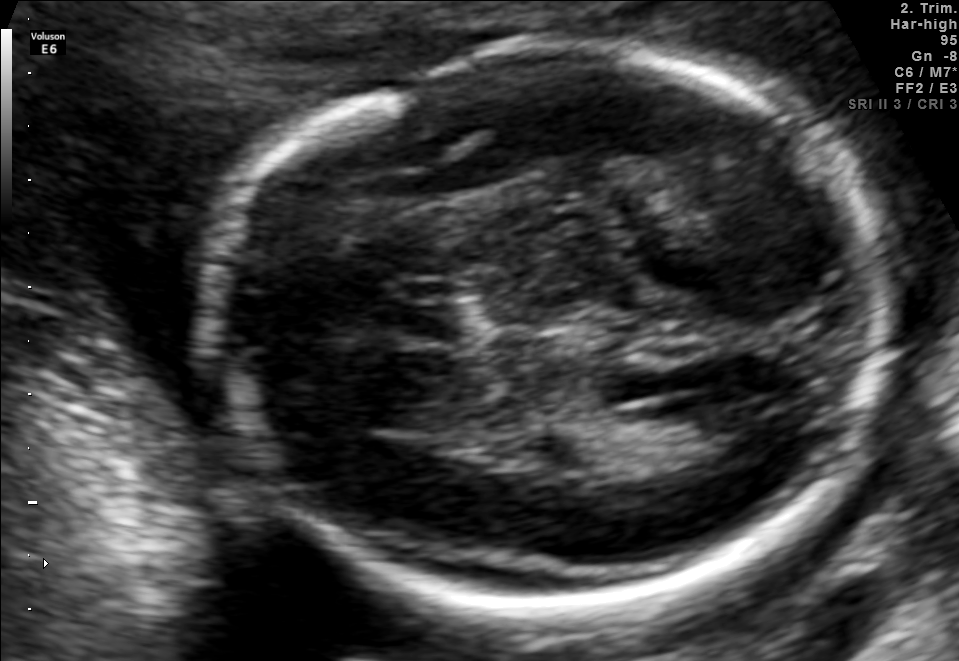
Fetal brain, trans-ventricular plane. Where is the lateral ventricle?

Lateral ventricle bounding box: [669,375,789,473]